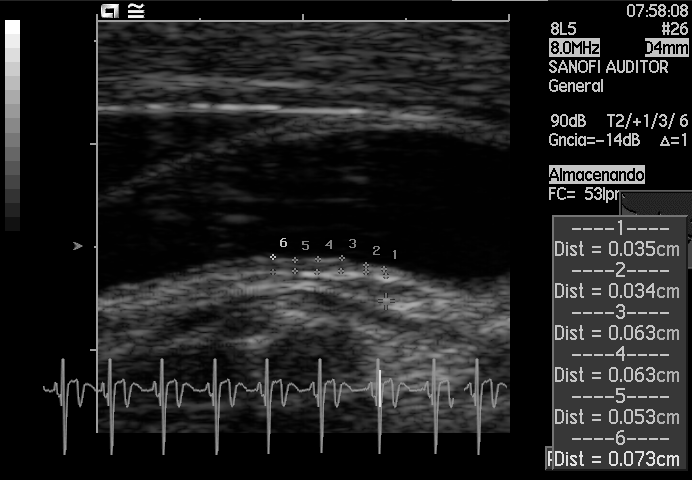
This is a 2D ultrasound frame. Does it show fetal abdomen, fetal brain, fetal femur, fetal thorax, maternal cervix, or other? If it's fetal brain and one of the three standard brain planes (trans-thalamic, trans-cerebellum, trans-ventricular), name which.

Other